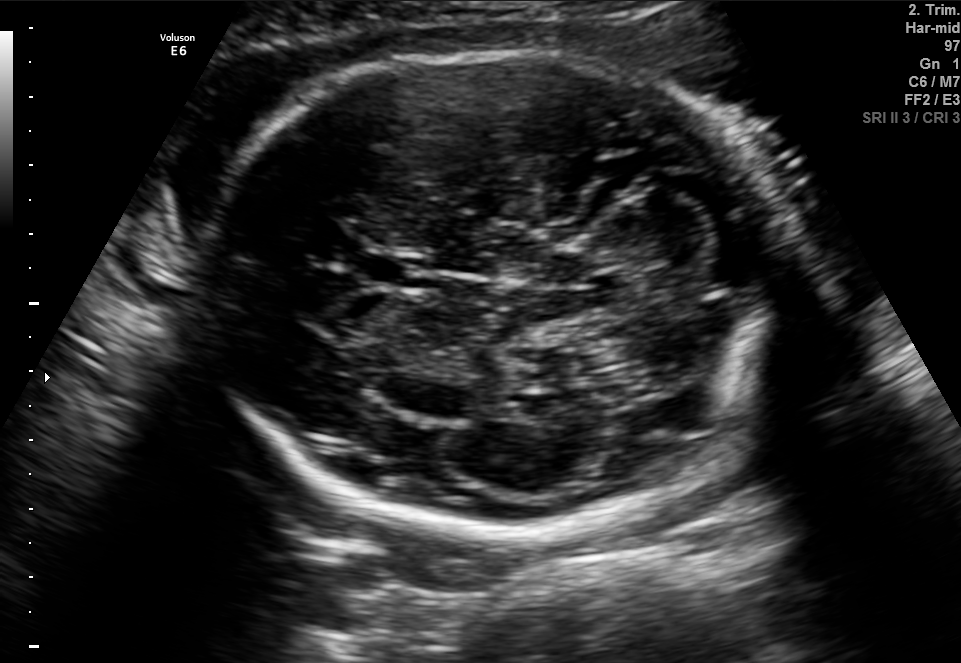
Fetal brain, trans-cerebellum plane. Give [x1,y1,x2,y2] bounding boxes for each visible structure among: fetal head, CSP, LV.

Head: [205,52,784,533]
CSP: [359,248,430,293]